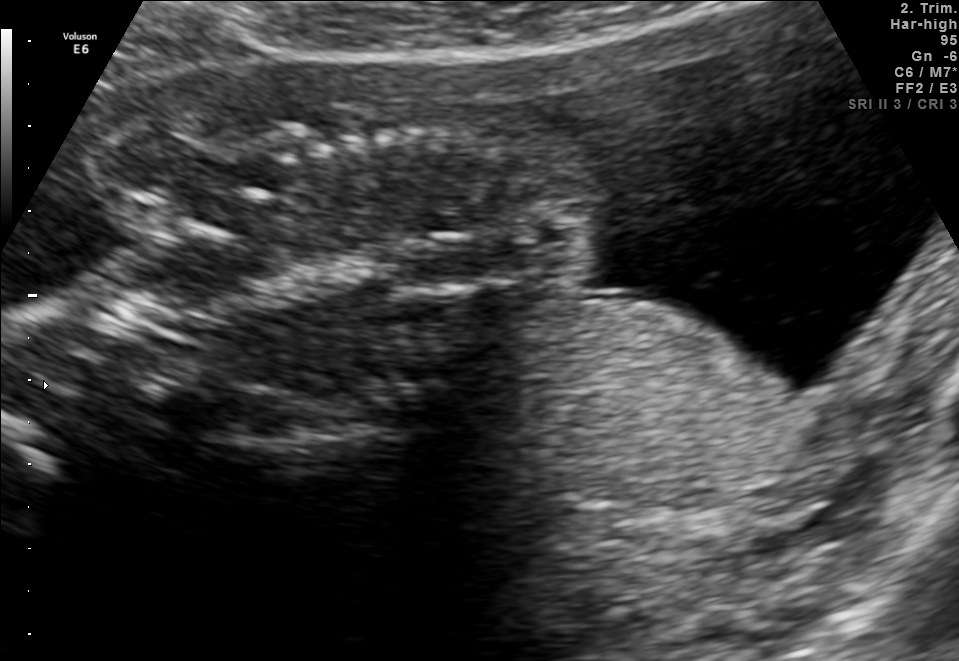
Identify the standard plane in this ultrasound image: fetal abdomen, fetal brain, fetal femur, fetal thorax, maternal cervix, or other. If it's fetal brain and one of the three standard brain planes (trans-thalamic, trans-cerebellum, trans-ventricular), name which.

Other